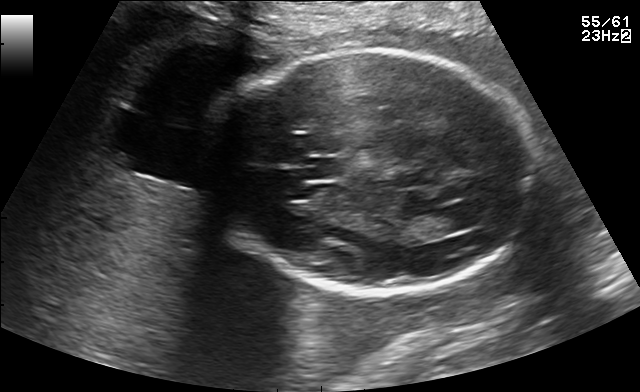
Fetal brain, trans-thalamic plane. Where is the cavum septum pellucidum?

CSP bounding box: [308,158,342,179]